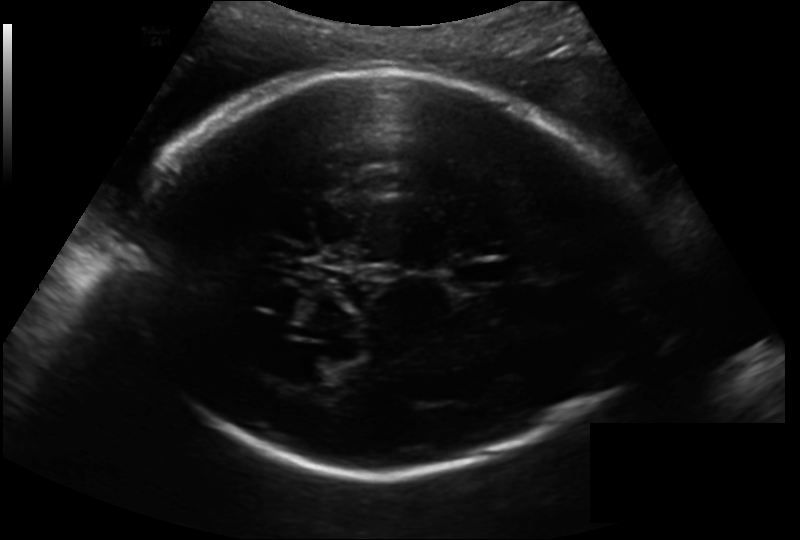
Fetal head ultrasound. Image width: 154.5 mm. Where is the fetal head?

Head bounding box: [128,71,640,474]